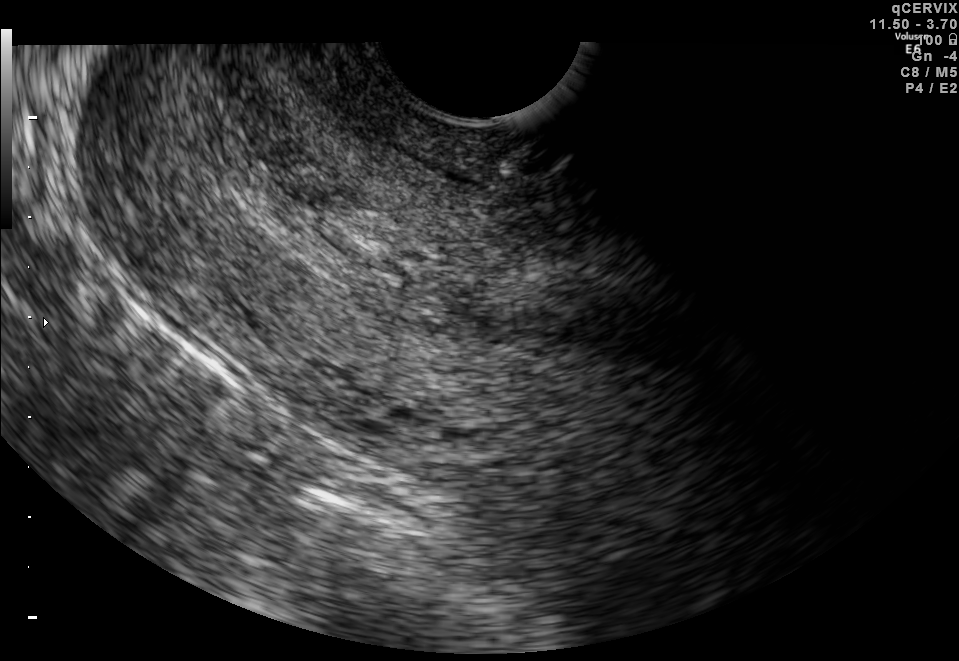
Which standard ultrasound plane is shown: fetal abdomen, fetal brain, fetal femur, fetal thorax, maternal cervix, or other? If it's fetal brain and one of the three standard brain planes (trans-thalamic, trans-cerebellum, trans-ventricular), name which.

Maternal cervix